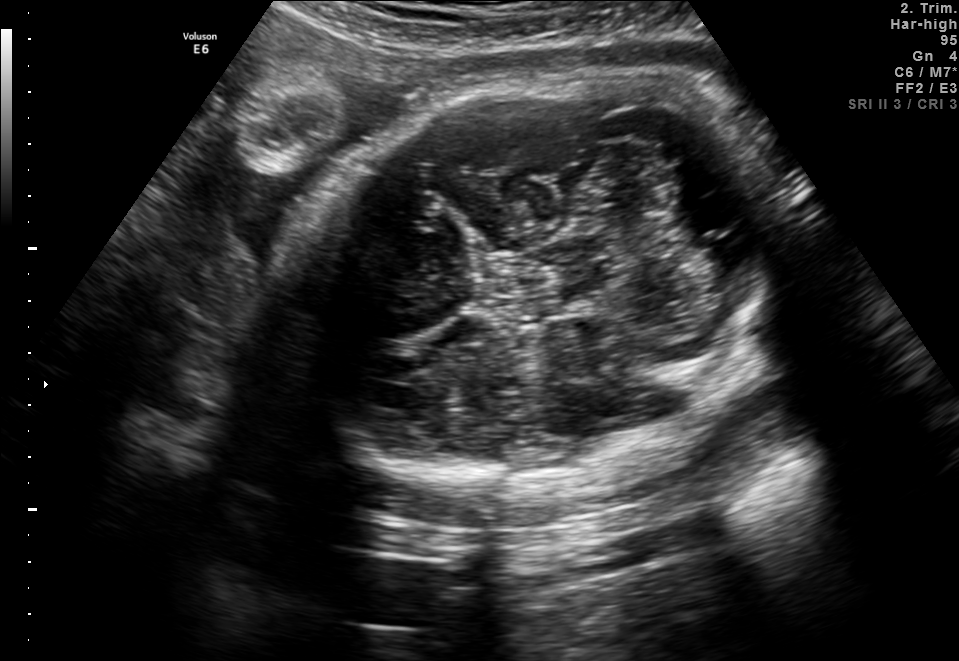
Classify this ultrasound image as one of these — fetal abdomen, fetal brain, fetal femur, fetal thorax, maternal cervix, or other. If it's fetal brain and one of the three standard brain planes (trans-thalamic, trans-cerebellum, trans-ventricular), name which.

Fetal brain (trans-cerebellum plane)